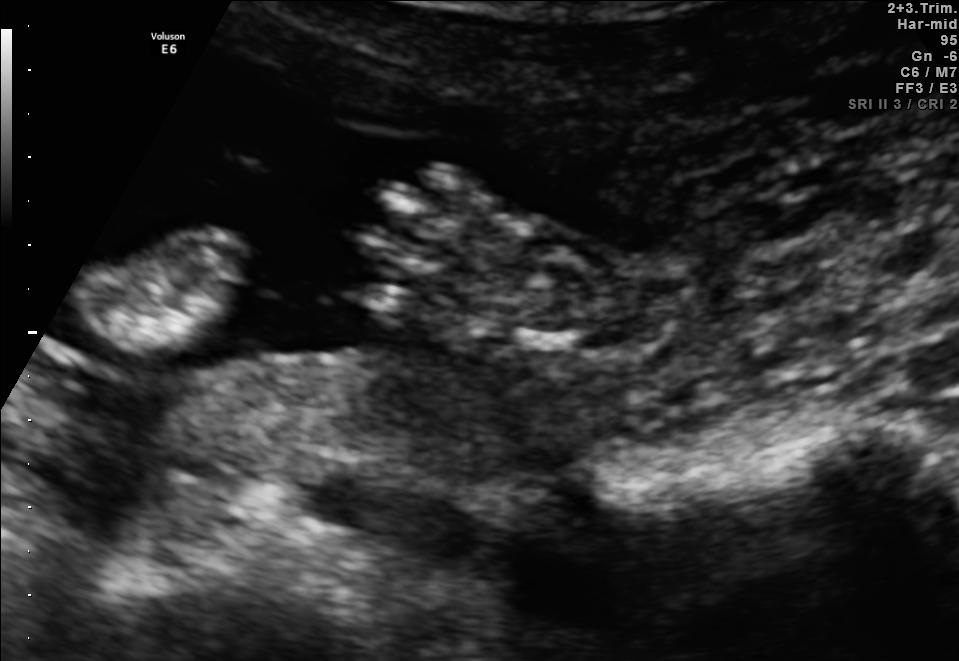
This is a 2D ultrasound frame. Does it show fetal abdomen, fetal brain, fetal femur, fetal thorax, maternal cervix, or other? If it's fetal brain and one of the three standard brain planes (trans-thalamic, trans-cerebellum, trans-ventricular), name which.

Other